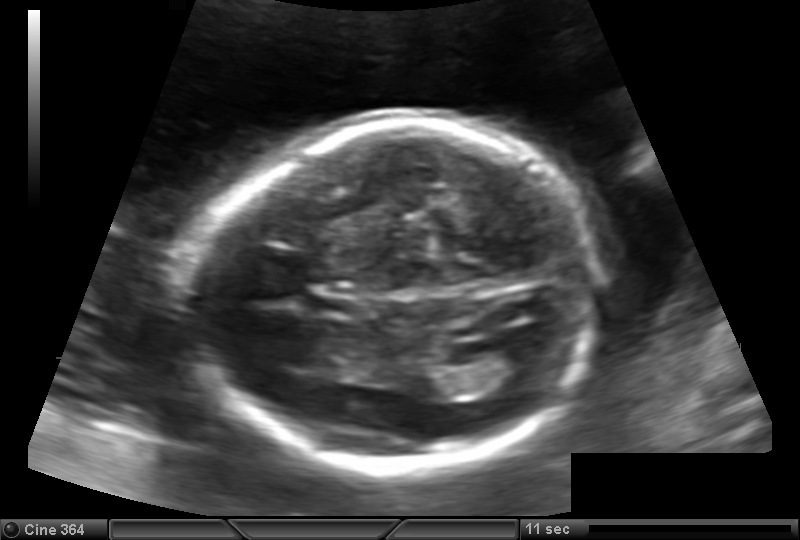
In this fetal head ultrasound, give the bounding box of the fetal head. Image width: 115.2 mm.

[200,120,595,471]